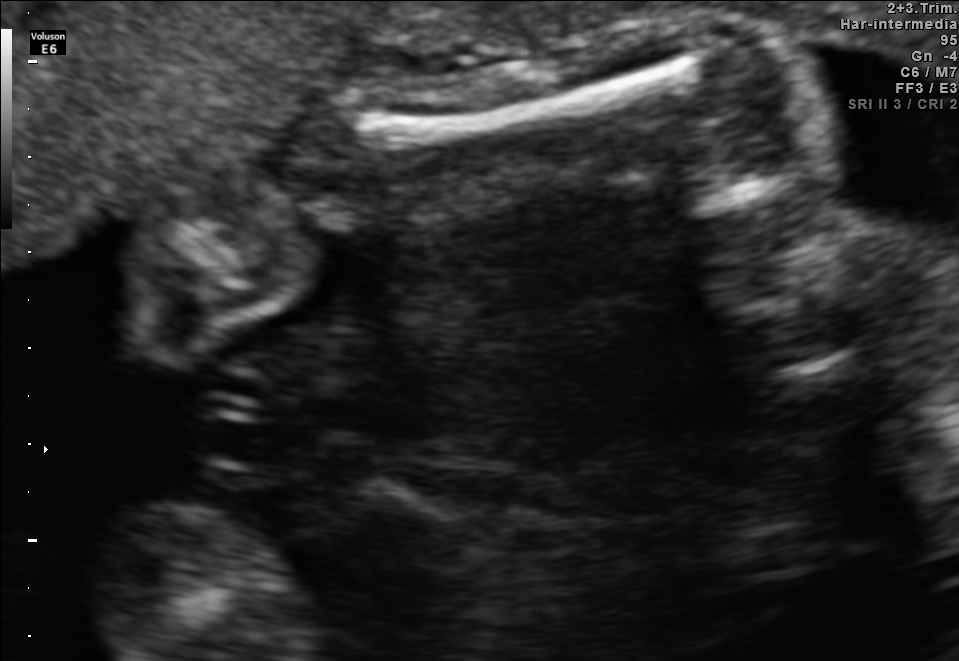
Classify this ultrasound image as one of these — fetal abdomen, fetal brain, fetal femur, fetal thorax, maternal cervix, or other. If it's fetal brain and one of the three standard brain planes (trans-thalamic, trans-cerebellum, trans-ventricular), name which.

Fetal femur